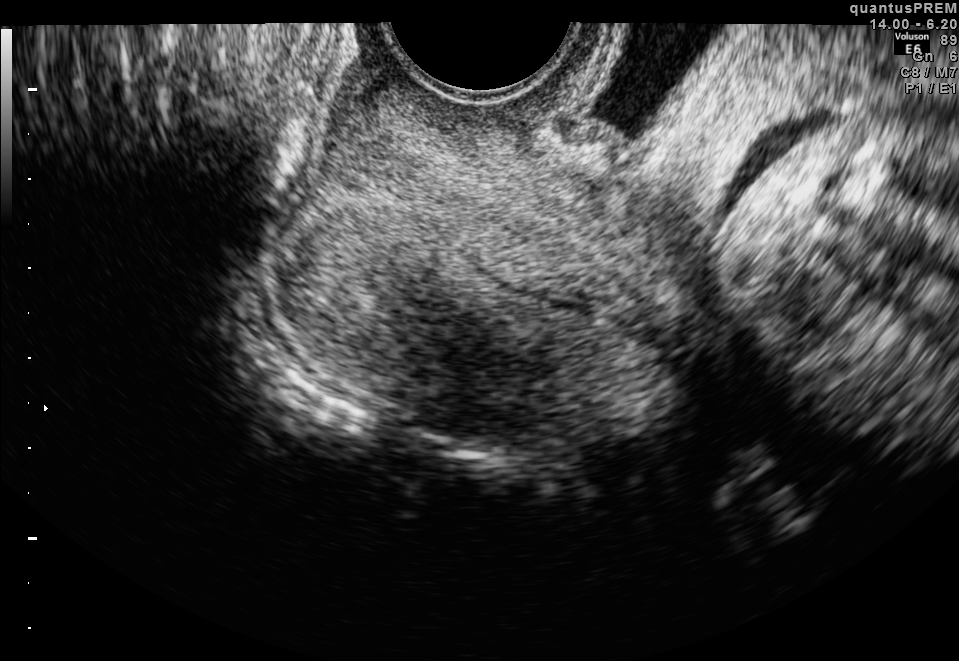
This is a 2D ultrasound frame. Does it show fetal abdomen, fetal brain, fetal femur, fetal thorax, maternal cervix, or other? If it's fetal brain and one of the three standard brain planes (trans-thalamic, trans-cerebellum, trans-ventricular), name which.

Maternal cervix